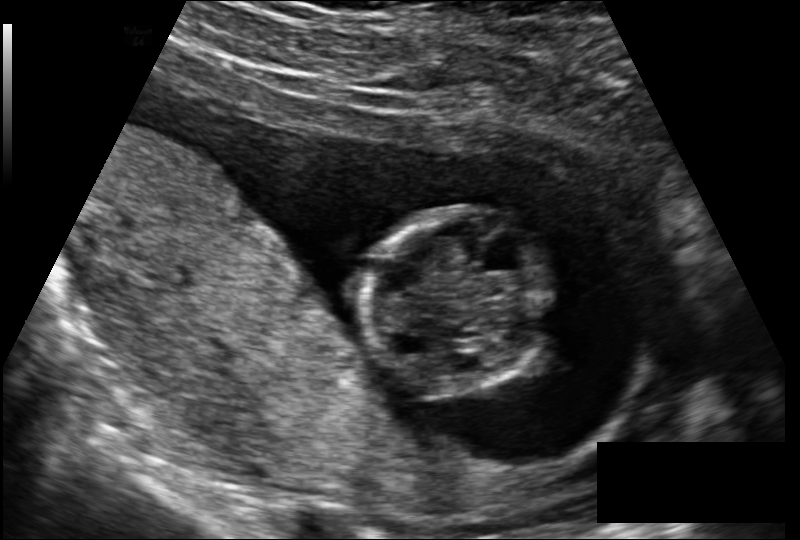
From this fetal ultrasound, estimate the head circumference (image width 105.1 mm).

Head circumference: 82.3 mm.